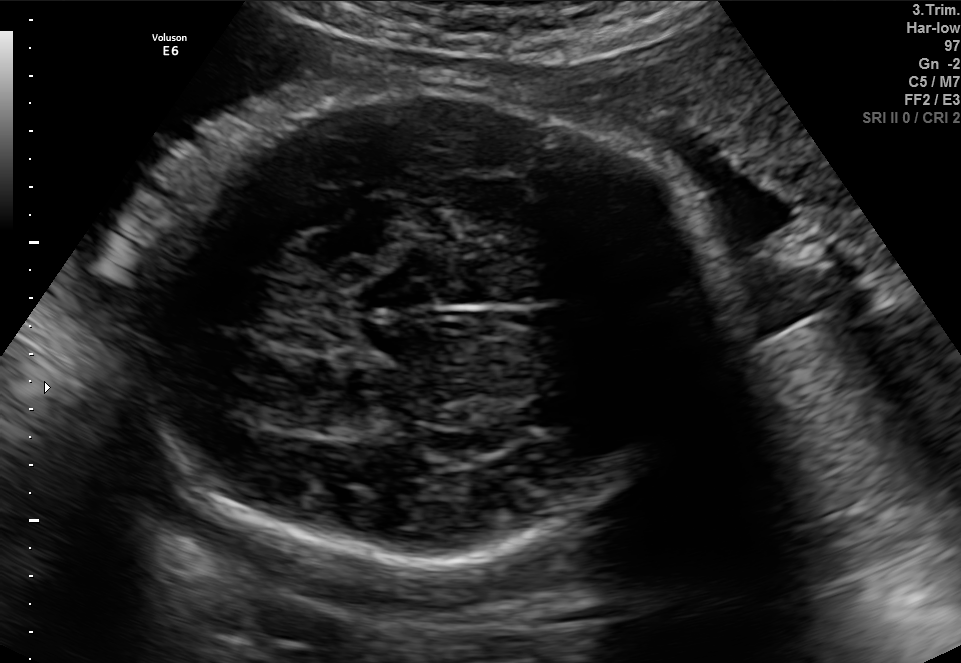
Identify the standard plane in this ultrasound image: fetal abdomen, fetal brain, fetal femur, fetal thorax, maternal cervix, or other. If it's fetal brain and one of the three standard brain planes (trans-thalamic, trans-cerebellum, trans-ventricular), name which.

Fetal brain (trans-thalamic plane)